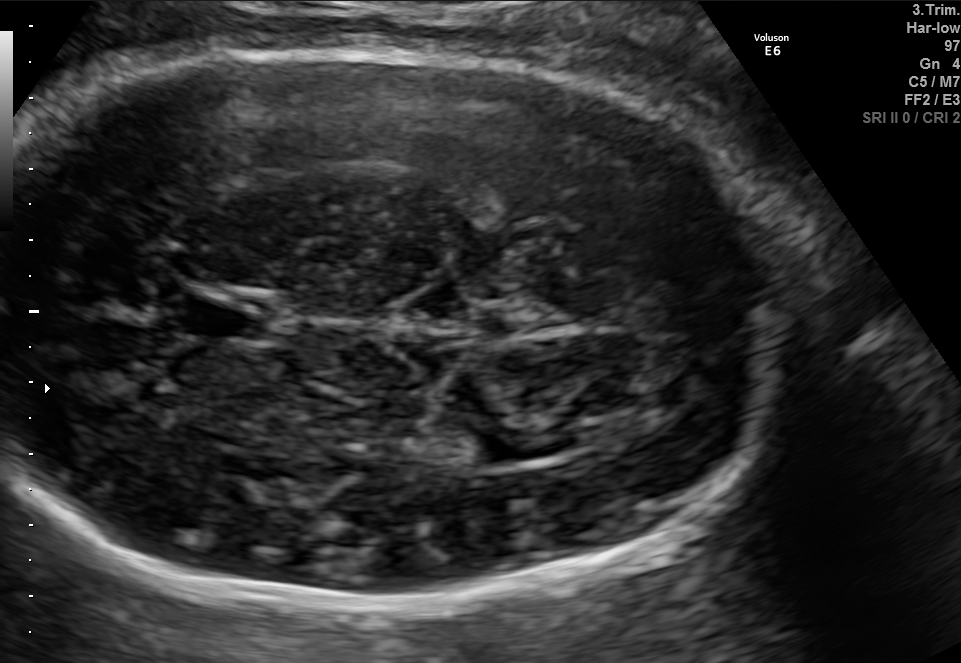
In this fetal brain, trans-thalamic plane, give bounding boxes for the head outline, cavum septum pellucidum (CSP), and lateral ventricle (LV), where visible.

Head: [4,49,789,614]
CSP: [183,296,270,337]
Lateral ventricle: [472,420,563,467]